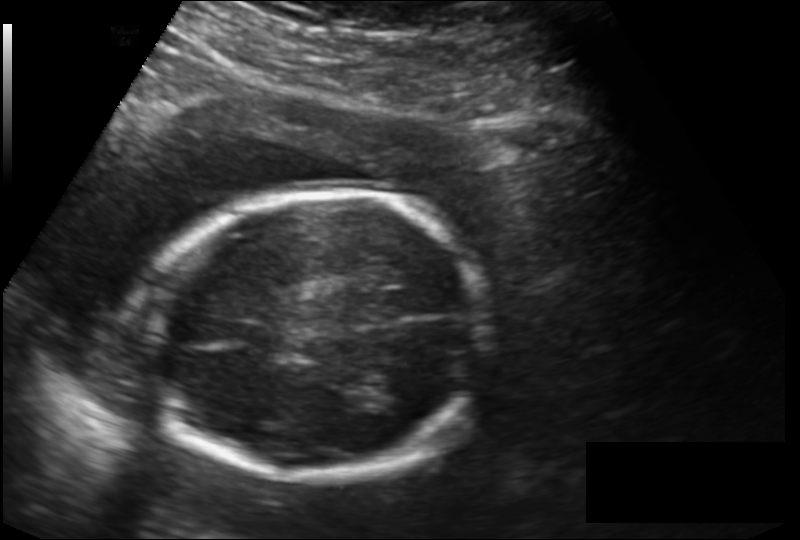
In this fetal head ultrasound, give bounding boxes for the head outline, cavum septum pellucidum (CSP), and lateral ventricle (LV), where visible. Image width: 133.1 mm.

Head: [138,193,485,476]